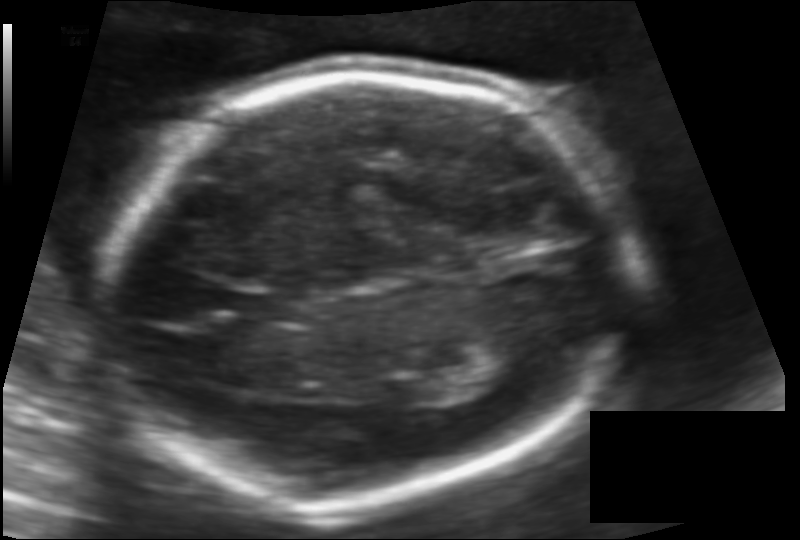
In this fetal head ultrasound, give the bounding box of the fetal head. Image width: 93.5 mm.

[101,74,624,498]